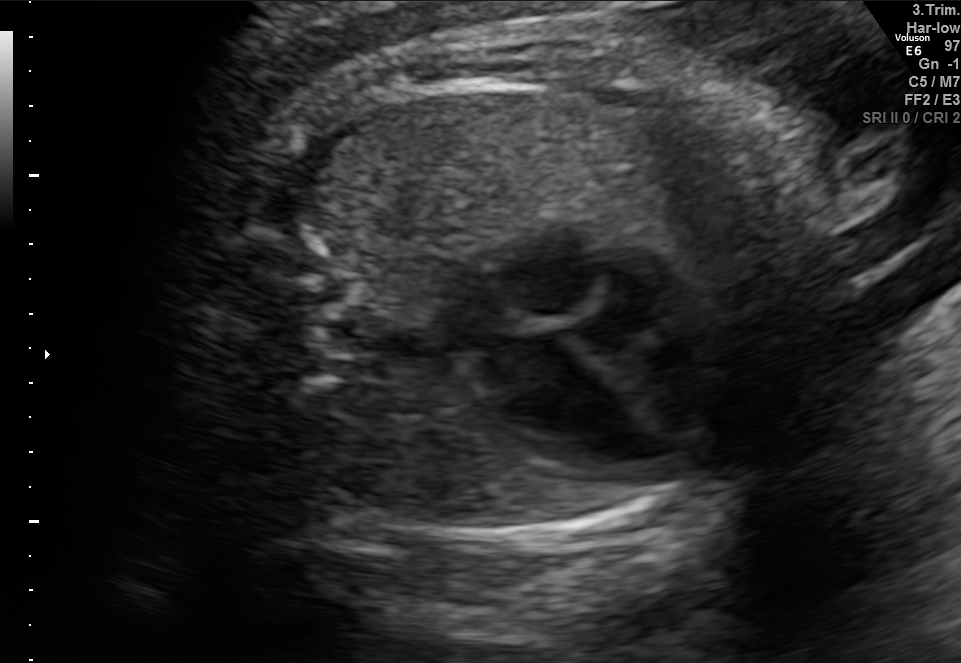
Which standard ultrasound plane is shown: fetal abdomen, fetal brain, fetal femur, fetal thorax, maternal cervix, or other? If it's fetal brain and one of the three standard brain planes (trans-thalamic, trans-cerebellum, trans-ventricular), name which.

Fetal thorax